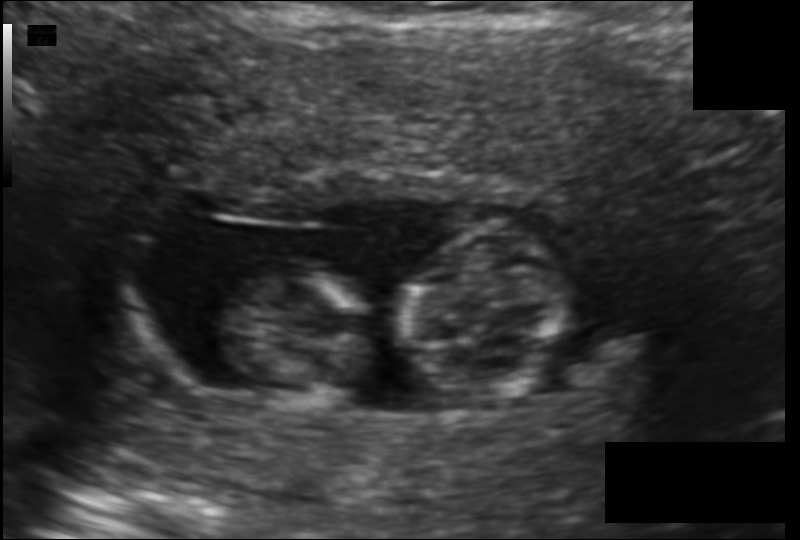
Fetal head ultrasound. Image width: 95.3 mm. Where is the fetal head?

Head bounding box: [395,221,571,404]